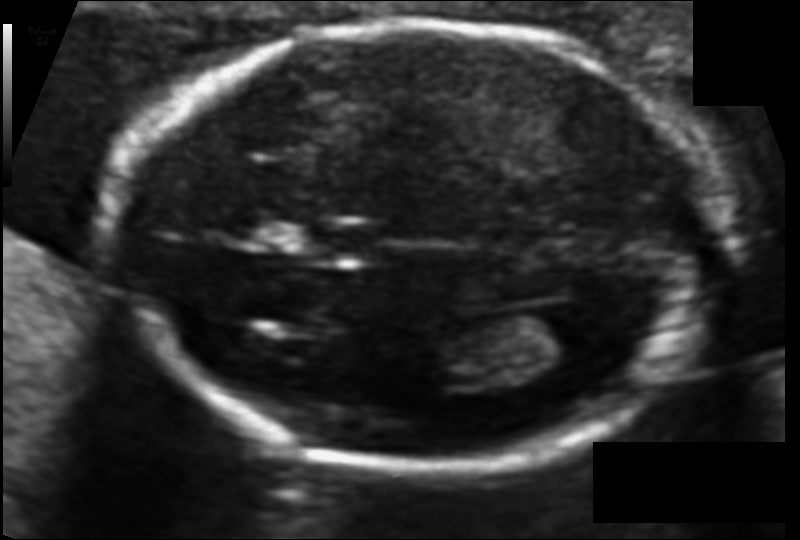
In this fetal head ultrasound, give the bounding box of the fetal head. Image width: 75.0 mm.

[124,23,717,466]